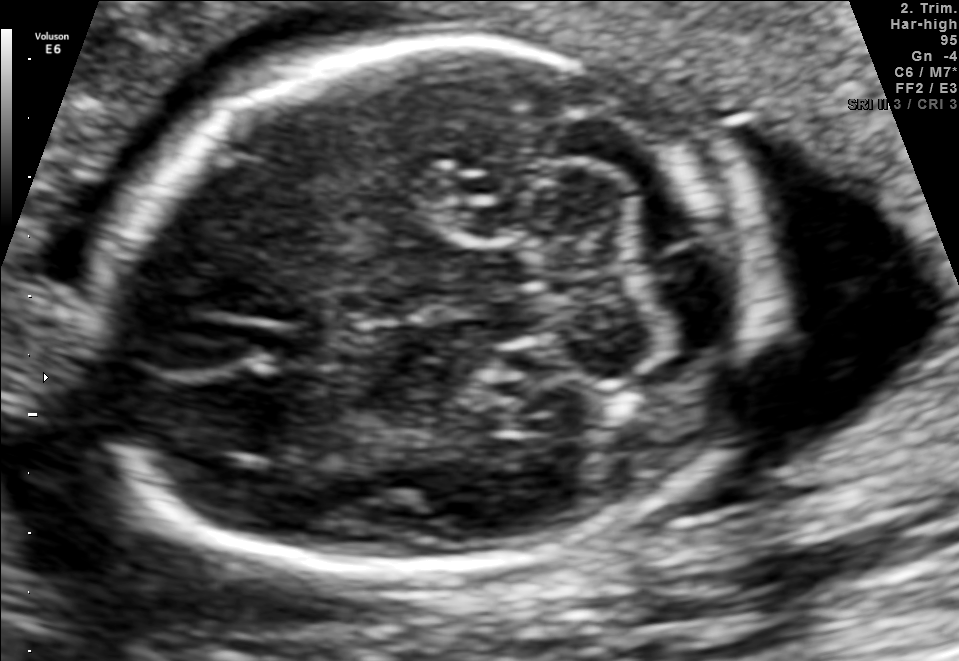
This is a 2D ultrasound frame. Does it show fetal abdomen, fetal brain, fetal femur, fetal thorax, maternal cervix, or other? If it's fetal brain and one of the three standard brain planes (trans-thalamic, trans-cerebellum, trans-ventricular), name which.

Fetal brain (trans-cerebellum plane)